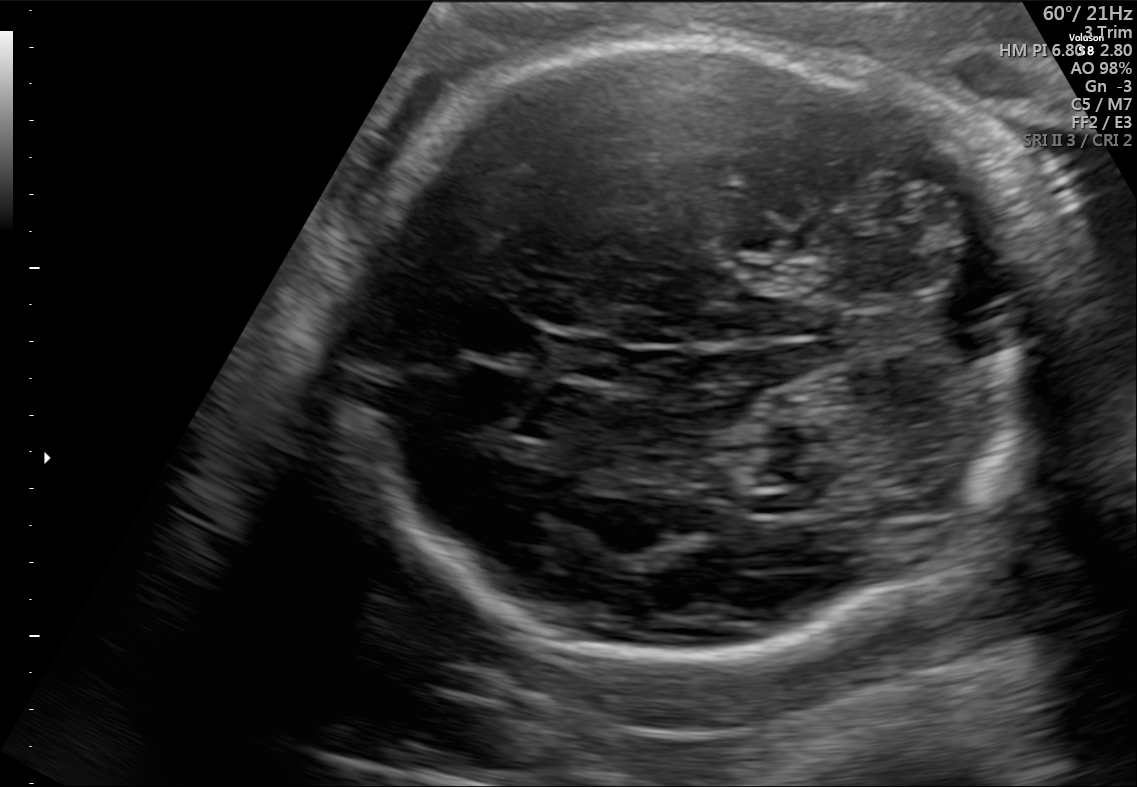
Fetal brain, trans-cerebellum plane. Where is the fetal head?

Head bounding box: [345,42,1034,655]